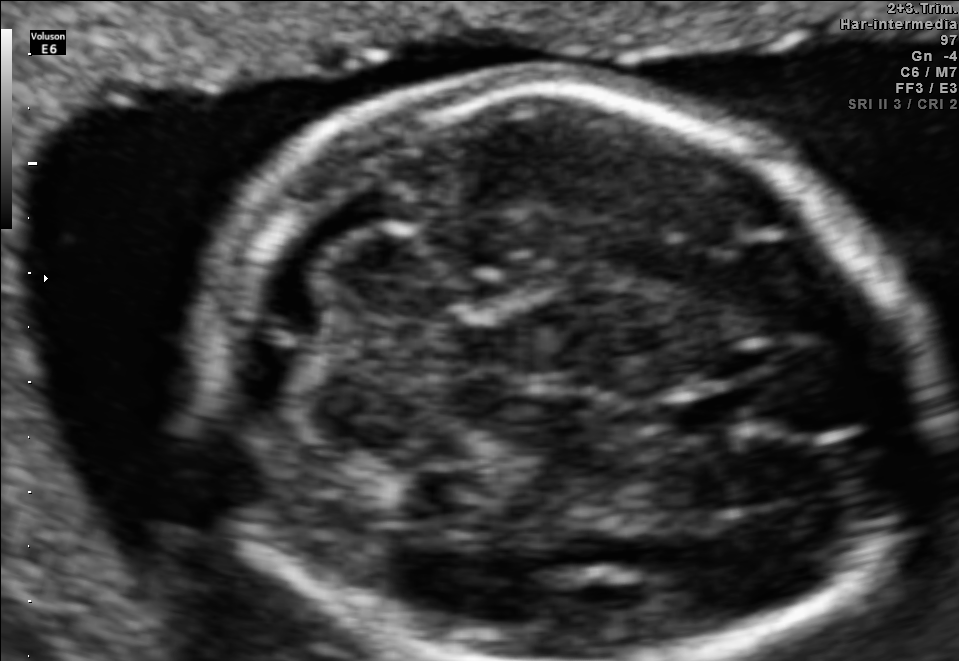
Fetal brain, trans-cerebellum plane. Give [x1,y1,x2,y2] bounding boxes for each visible structure among: fetal head, CSP, LV.

Head: [202,85,937,660]
CSP: [666,381,770,447]